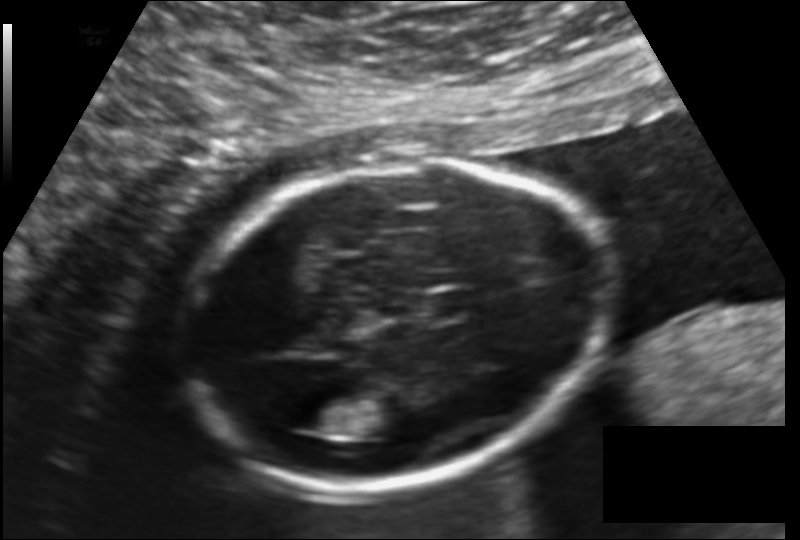
Fetal head ultrasound. Image width: 112.0 mm. Locate the cavum septum pellucidum.

CSP: [424,286,478,321]